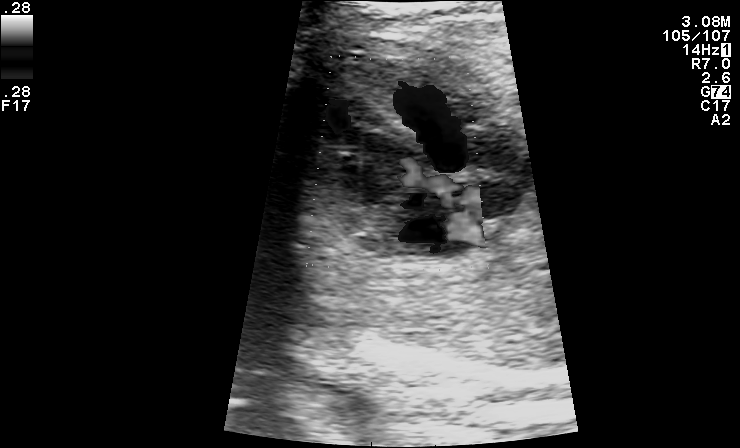
Which standard ultrasound plane is shown: fetal abdomen, fetal brain, fetal femur, fetal thorax, maternal cervix, or other? If it's fetal brain and one of the three standard brain planes (trans-thalamic, trans-cerebellum, trans-ventricular), name which.

Other